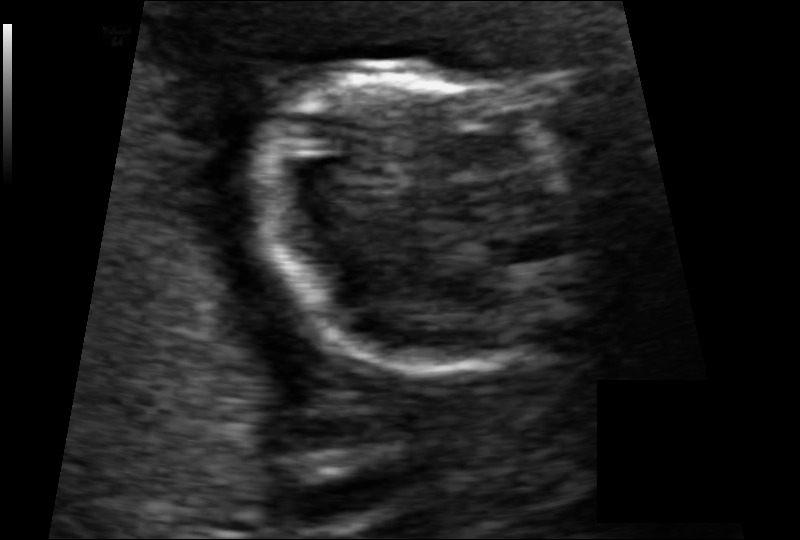
In this fetal head ultrasound, give the bounding box of the fetal head. Image width: 62.3 mm.

[249,60,580,373]